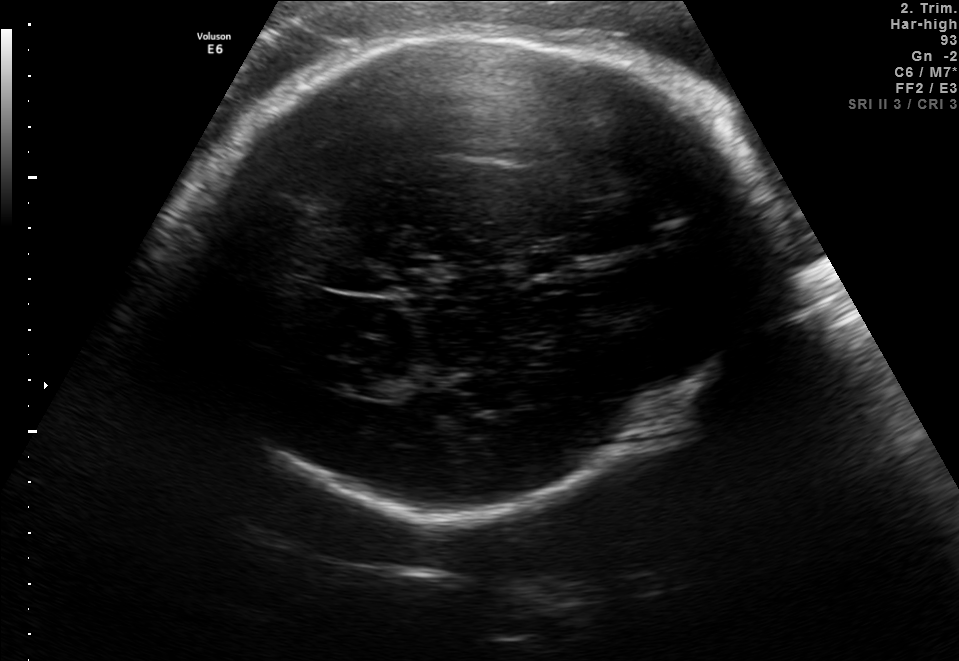
This is a 2D ultrasound frame. Does it show fetal abdomen, fetal brain, fetal femur, fetal thorax, maternal cervix, or other? If it's fetal brain and one of the three standard brain planes (trans-thalamic, trans-cerebellum, trans-ventricular), name which.

Fetal brain (trans-thalamic plane)